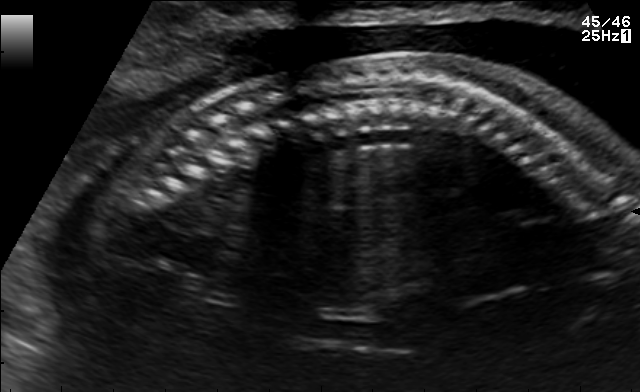
This is a 2D ultrasound frame. Does it show fetal abdomen, fetal brain, fetal femur, fetal thorax, maternal cervix, or other? If it's fetal brain and one of the three standard brain planes (trans-thalamic, trans-cerebellum, trans-ventricular), name which.

Other